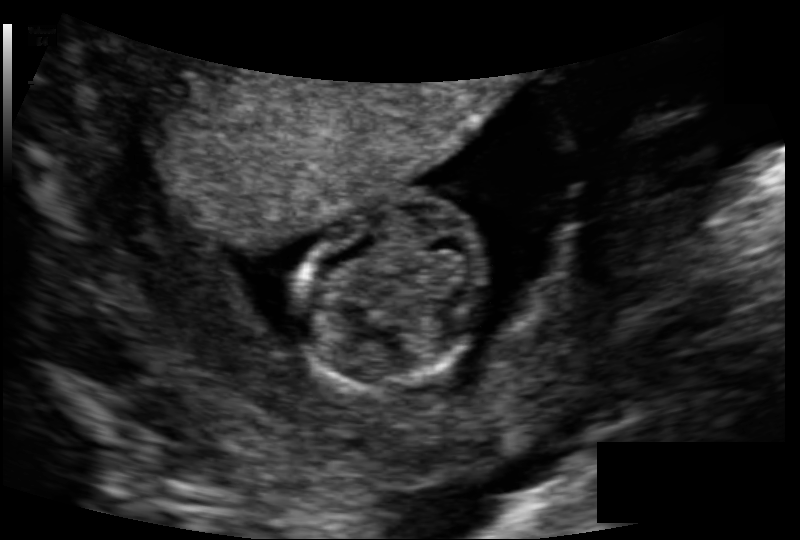
In this fetal head ultrasound, give the bounding box of the fetal head. Image width: 94.2 mm.

[298,197,494,387]